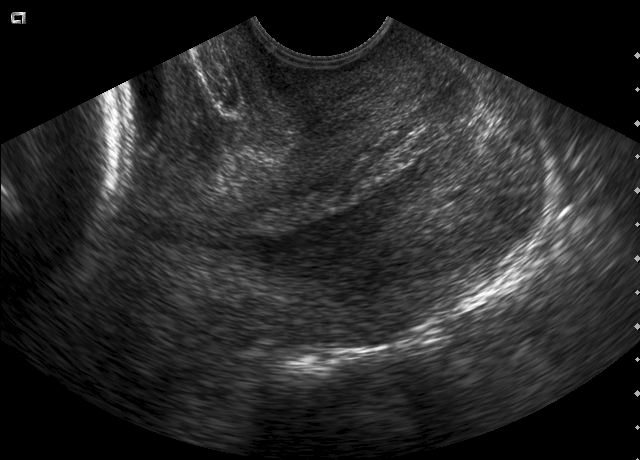
This is a 2D ultrasound frame. Does it show fetal abdomen, fetal brain, fetal femur, fetal thorax, maternal cervix, or other? If it's fetal brain and one of the three standard brain planes (trans-thalamic, trans-cerebellum, trans-ventricular), name which.

Maternal cervix